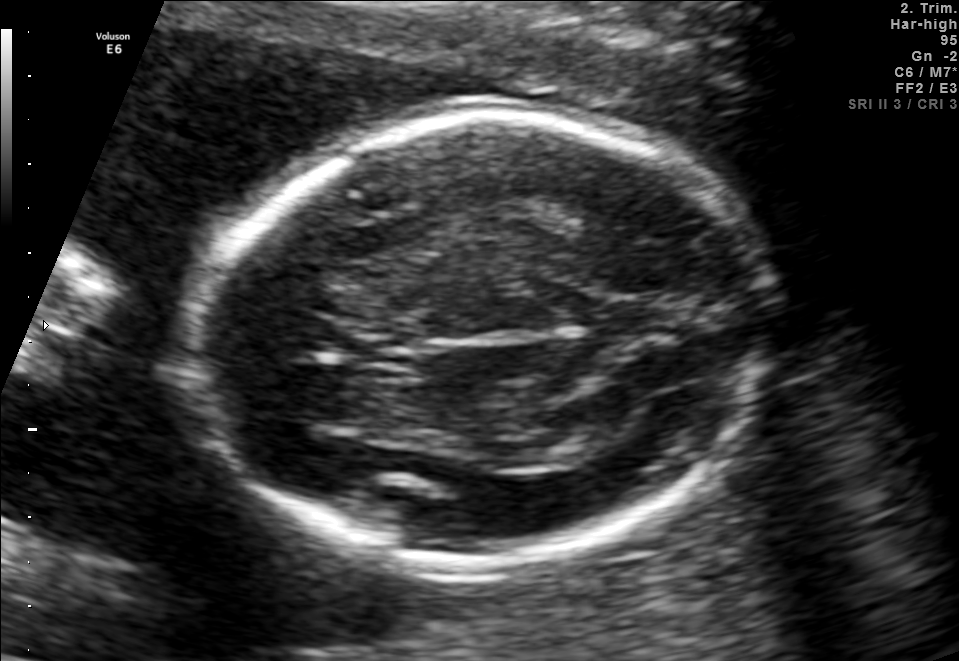
Fetal brain, trans-thalamic plane. Where is the fetal head?

Head bounding box: [187,114,770,567]